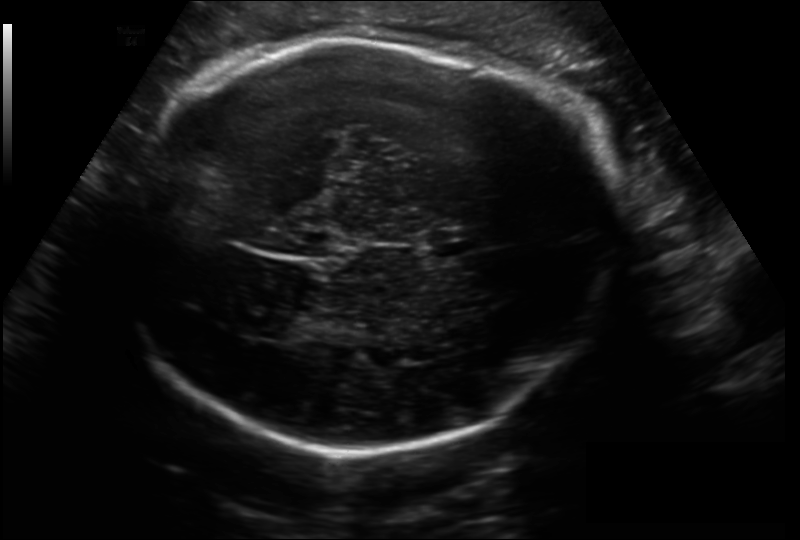
What is the fetal head circumference? Image width is 164.9 mm.

300.0 mm